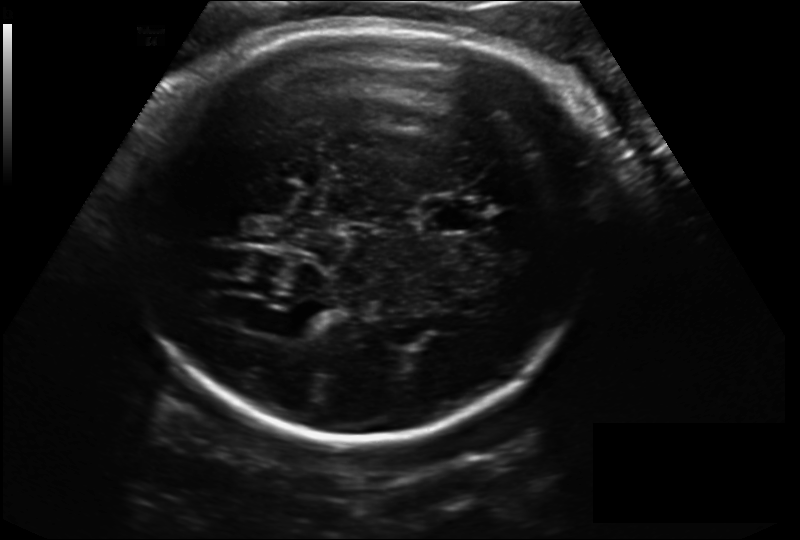
In this fetal head ultrasound, give the bounding box of the fetal head. Image width: 158.7 mm.

[133,22,603,438]